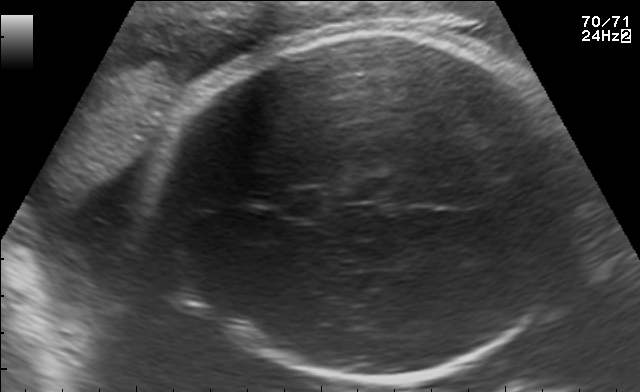
Fetal brain, trans-thalamic plane. Give [x1,y1,x2,y2] bounding boxes for each visible structure among: fetal head, CSP, LV.

Head: [153,30,588,375]
CSP: [275,188,325,219]